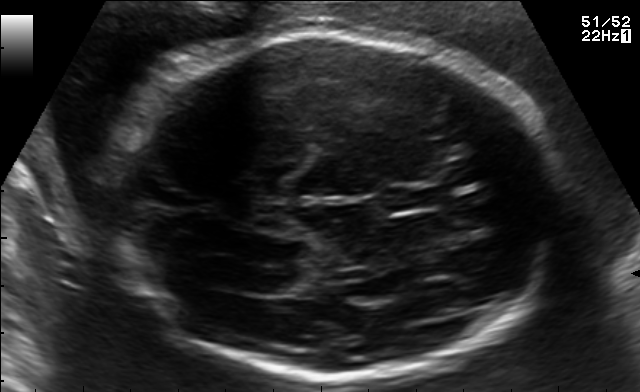
In this fetal brain, trans-ventricular plane, give the bounding box of the lateral ventricle.

[229,262,293,295]